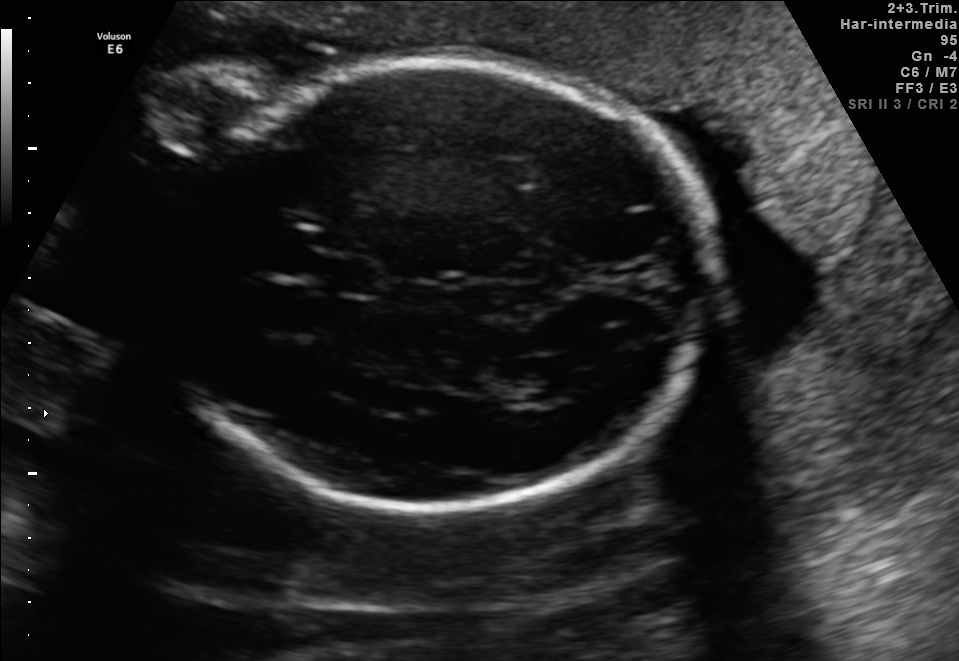
Fetal brain, trans-ventricular plane. Locate the fetal head.

Head: [161,55,724,516]